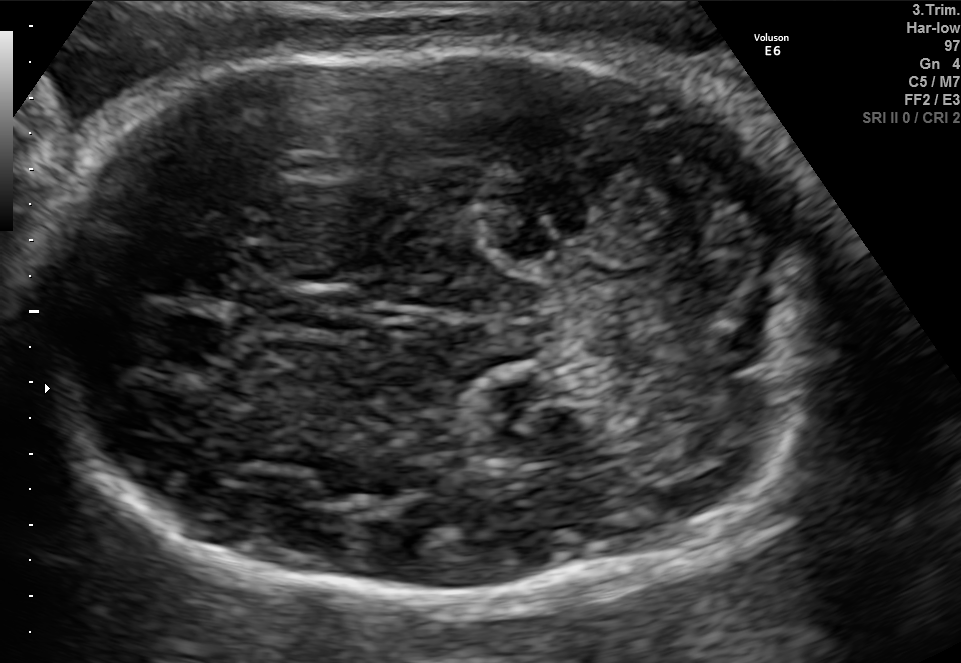
Fetal brain, trans-cerebellum plane. Locate the fetal head.

Head: [31,44,812,597]